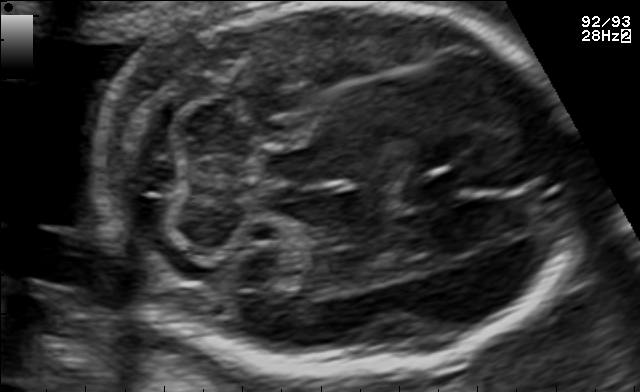
Fetal brain, trans-cerebellum plane. Give [x1,y1,x2,y2] bounding boxes for each visible structure among: fetal head, CSP, LV.

Head: [102,2,570,381]
CSP: [412,161,476,208]